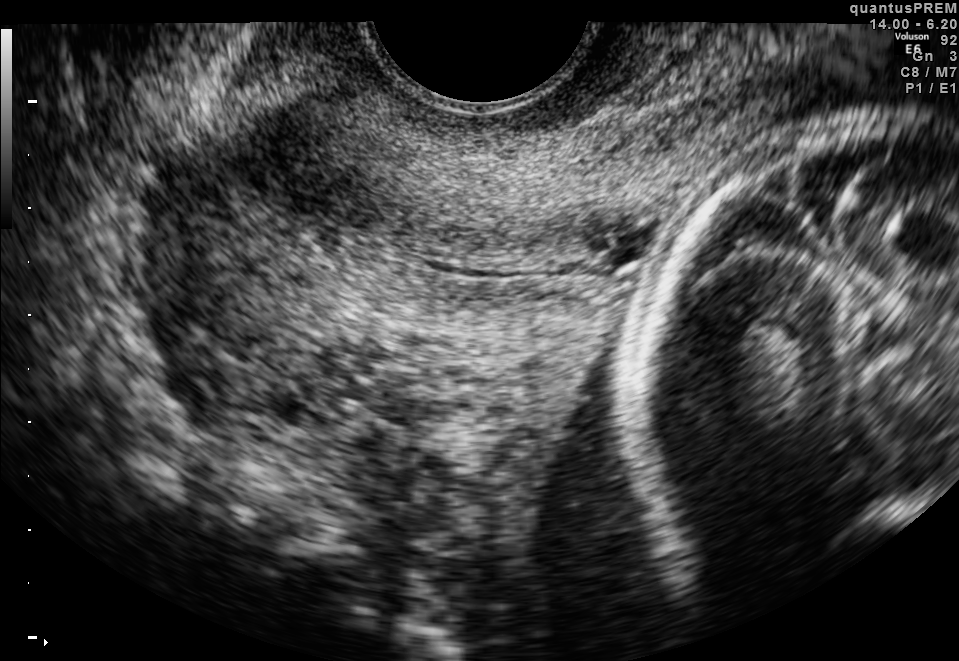
Classify this ultrasound image as one of these — fetal abdomen, fetal brain, fetal femur, fetal thorax, maternal cervix, or other. If it's fetal brain and one of the three standard brain planes (trans-thalamic, trans-cerebellum, trans-ventricular), name which.

Maternal cervix